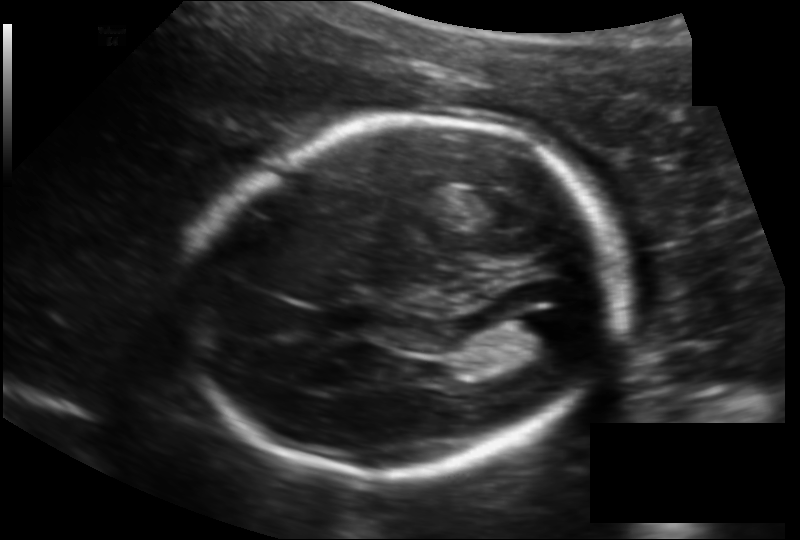
What is the fetal head circumference? Image width is 115.9 mm.

185.8 mm